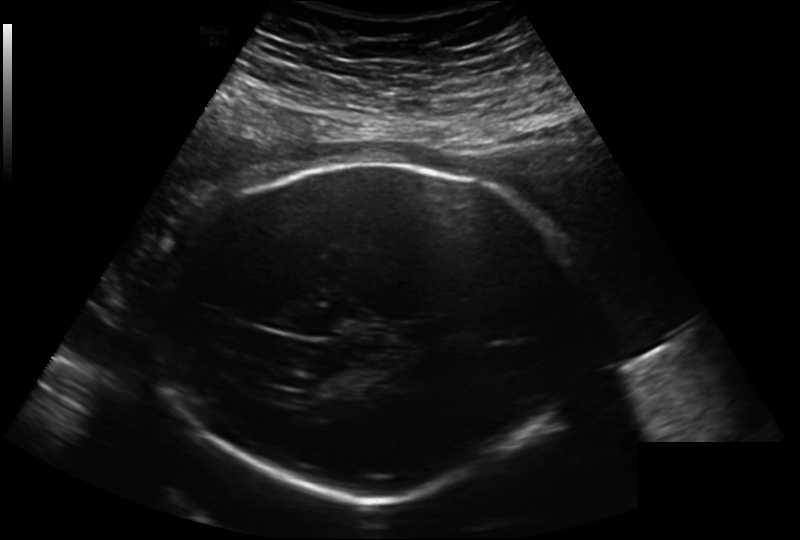
In this fetal head ultrasound, give bounding boxes for the head outline, cavum septum pellucidum (CSP), and lateral ventricle (LV), where visible. Image width: 192.6 mm.

Head: [159,163,582,498]